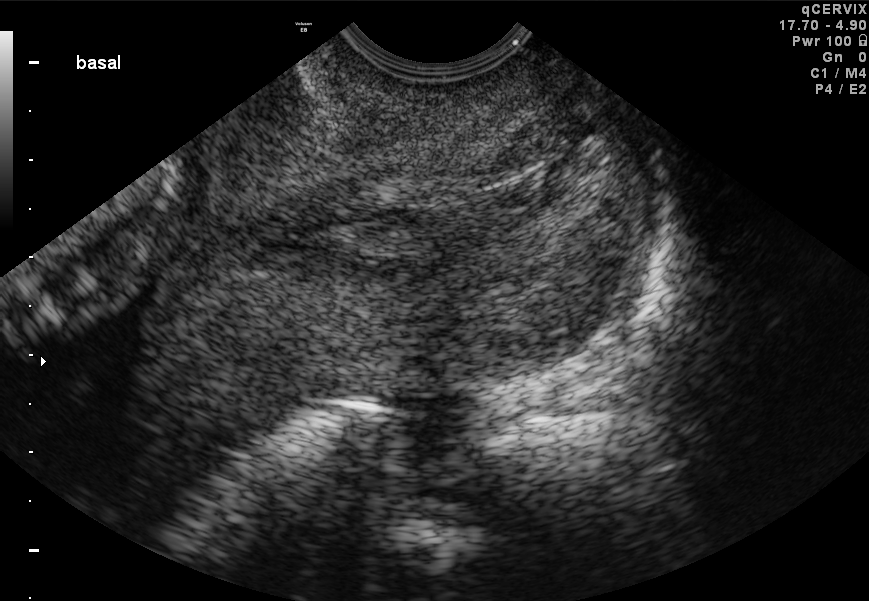
This is a 2D ultrasound frame. Does it show fetal abdomen, fetal brain, fetal femur, fetal thorax, maternal cervix, or other? If it's fetal brain and one of the three standard brain planes (trans-thalamic, trans-cerebellum, trans-ventricular), name which.

Maternal cervix